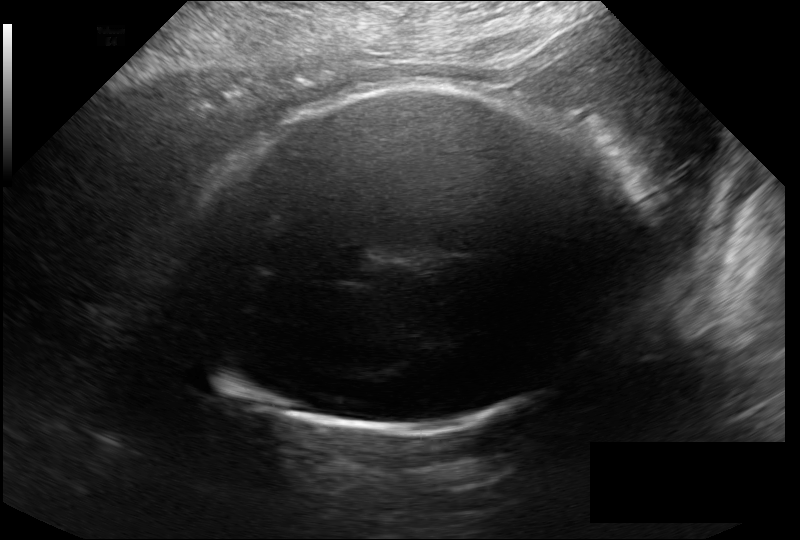
Measure the fetal head circumference shown in this ultrasound image. Image width: 196.8 mm.

Head circumference: 315.2 mm.